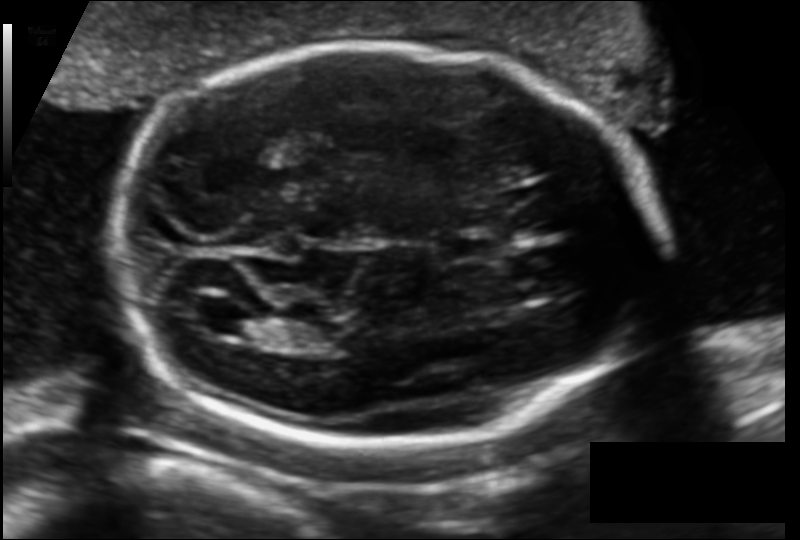
Fetal head ultrasound. Image width: 103.4 mm. Locate the fetal head and, if visible, the cavum septum pellucidum (CSP) and lateral ventricle (LV). Give bounding boxes as [x1,y1,x2,y2].

Head: [113,45,658,441]
CSP: [437,228,507,266]
Lateral ventricle: [188,295,251,336]